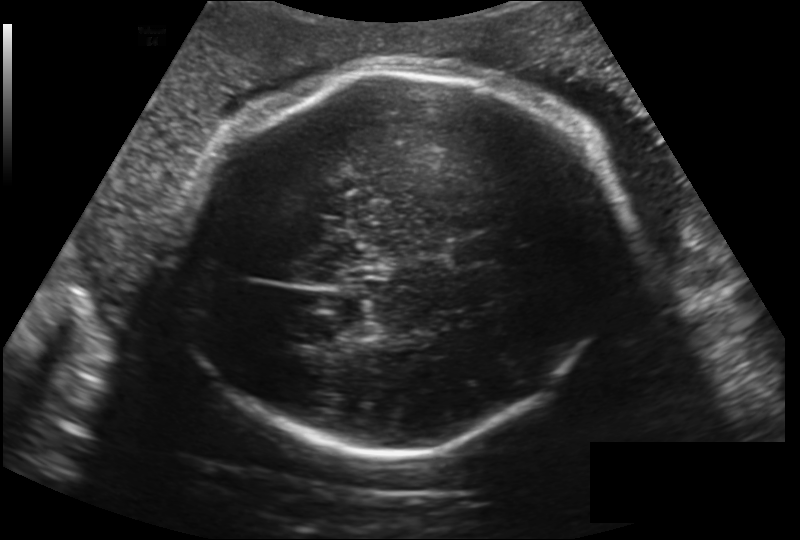
Estimate the fetal head circumference from this 2D ultrasound.

Head circumference: 303.2 mm (image width 179.4 mm).